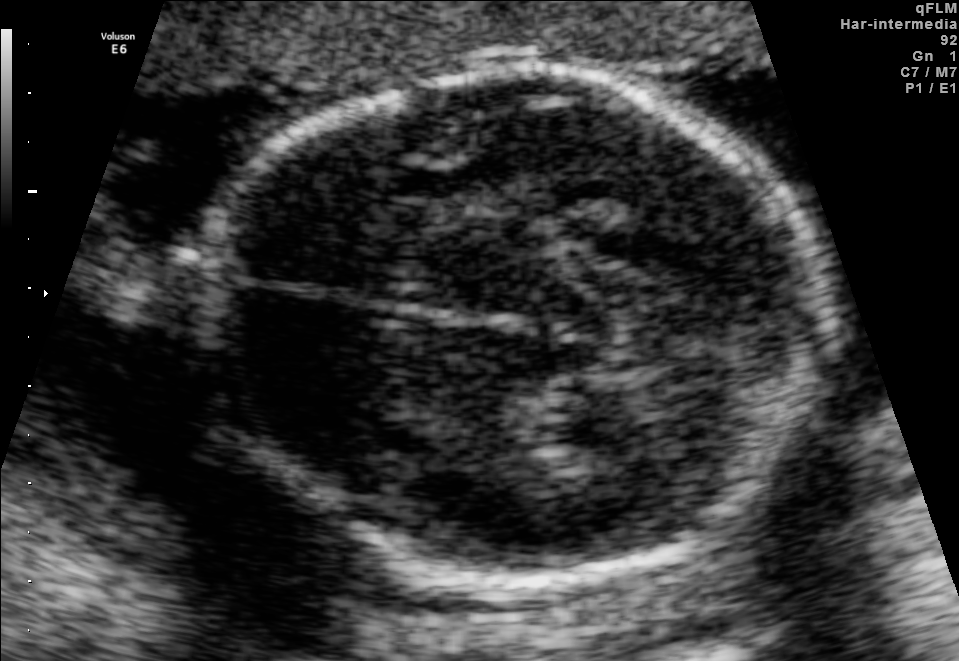
In this fetal brain, trans-thalamic plane, give bounding boxes for the head outline, cavum septum pellucidum (CSP), and lateral ventricle (LV), where visible.

Head: [209,70,834,583]
Lateral ventricle: [541,377,686,467]